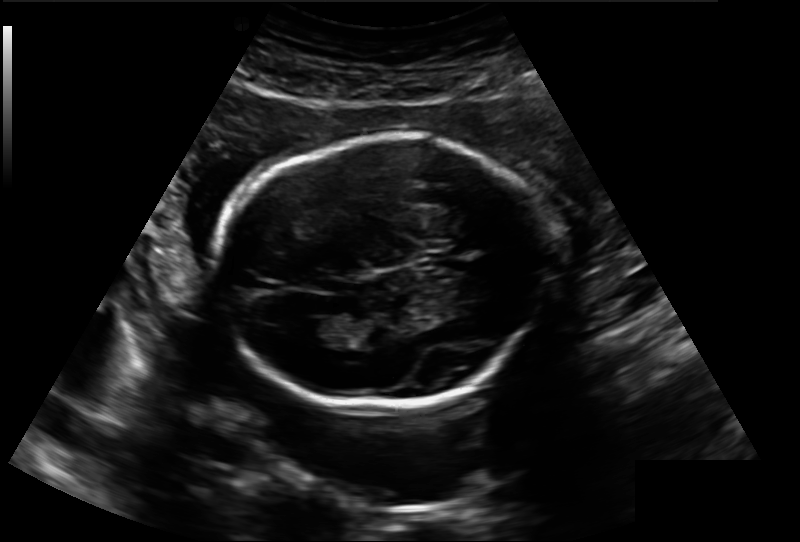
Fetal head ultrasound. Image width: 150.3 mm. Locate the fetal head and, if visible, the cavum septum pellucidum (CSP) and lateral ventricle (LV). Give bounding boxes as [x1,y1,x2,y2].

Head: [219,135,542,410]
Lateral ventricle: [298,318,341,344]